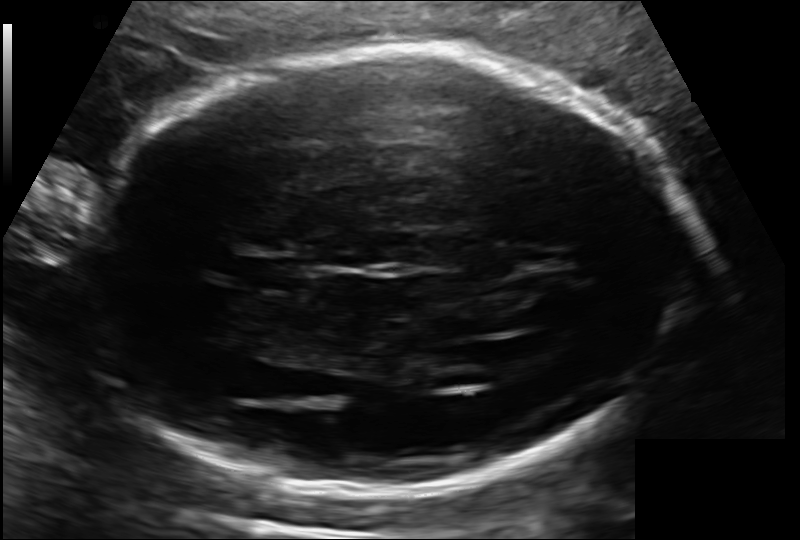
Estimate the fetal head circumference from this 2D ultrasound.

Head circumference: 249.5 mm (image width 114.4 mm).